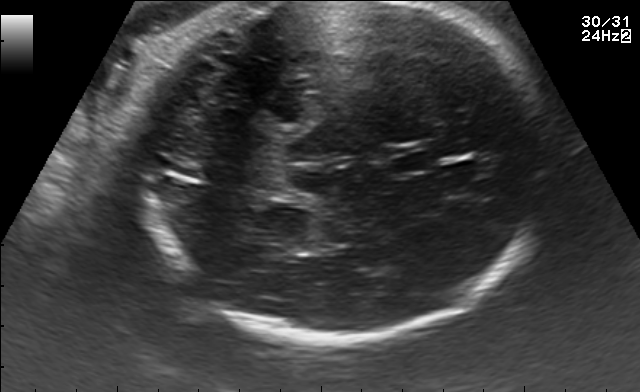
In this fetal brain, trans-thalamic plane, give the bounding box of the fetal head.

[131,3,557,342]